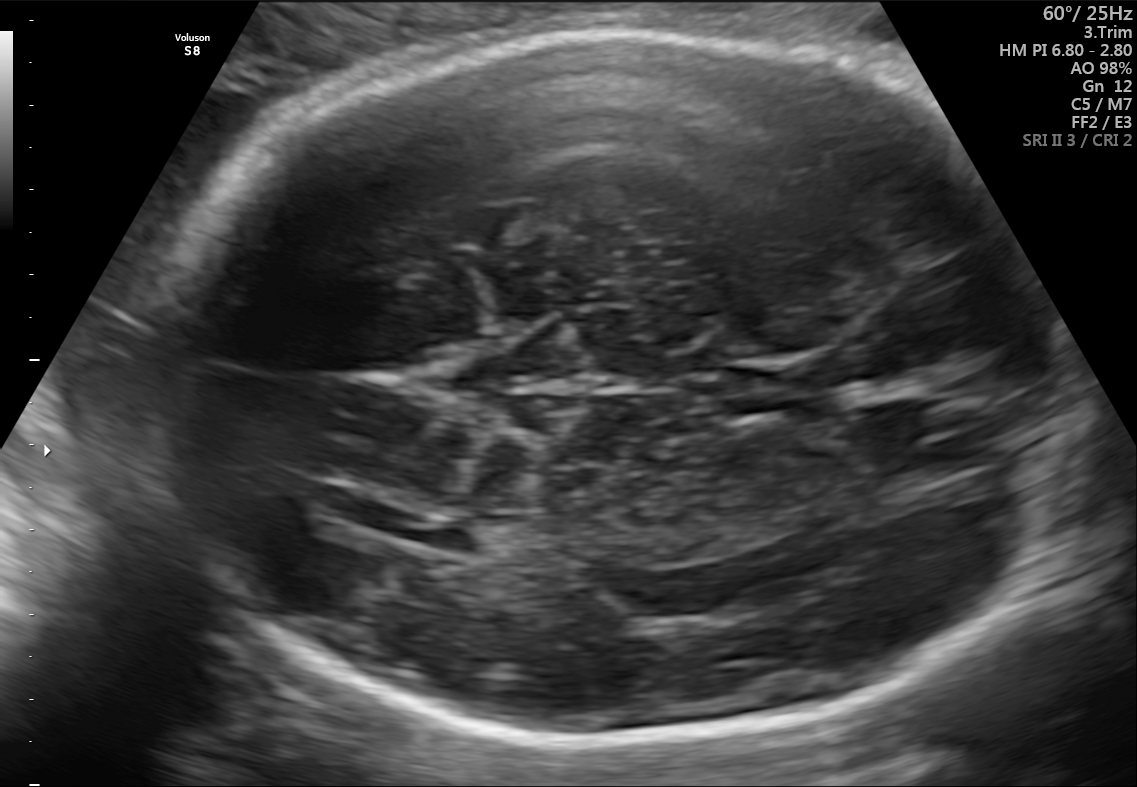
Fetal brain, trans-ventricular plane. Where is the fetal head?

Head bounding box: [139,25,1053,750]